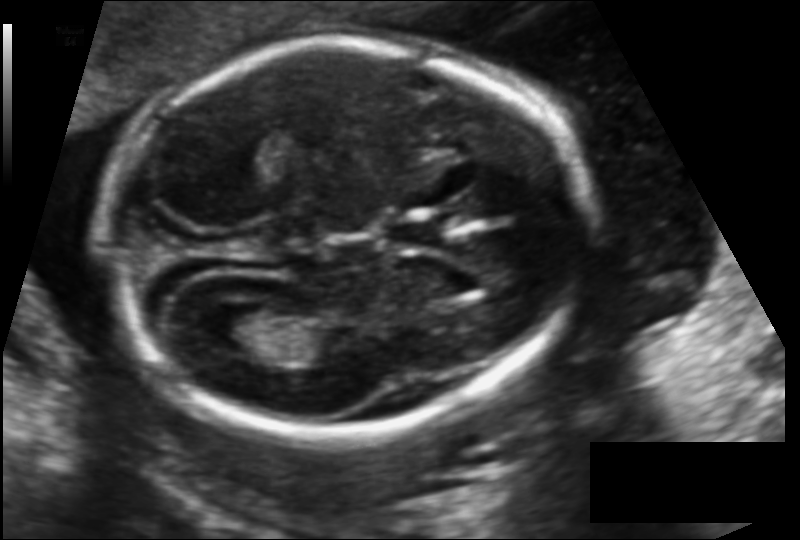
Fetal head ultrasound. Image width: 98.7 mm. Locate the fetal head.

Head: [100,42,593,428]